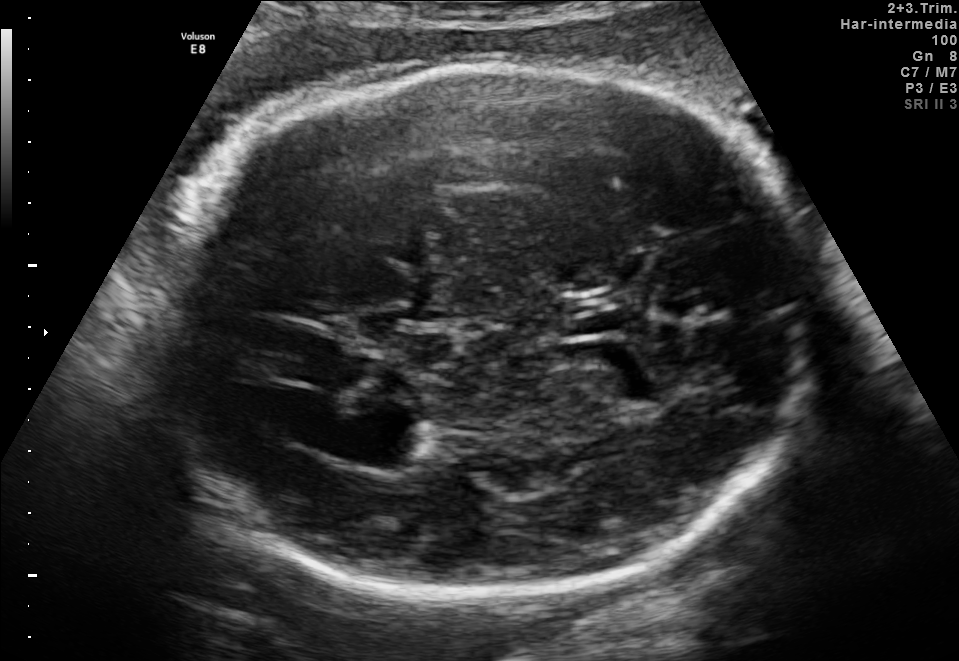
Fetal brain, trans-thalamic plane. Where is the fetal head?

Head bounding box: [144,64,815,595]